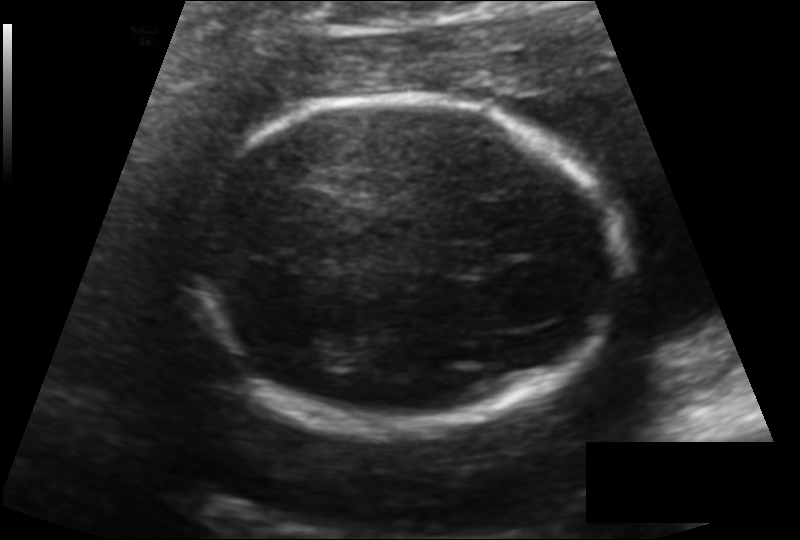
Measure the fetal head circumference shown in this ultrasound image. Image width: 109.0 mm.

Head circumference: 166.9 mm.